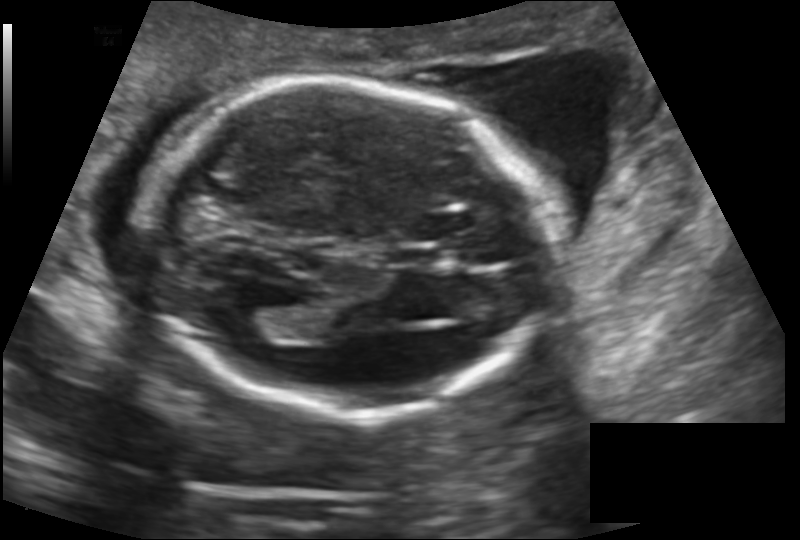
Fetal head ultrasound. Image width: 116.4 mm. Locate the fetal head.

Head: [141,80,547,414]